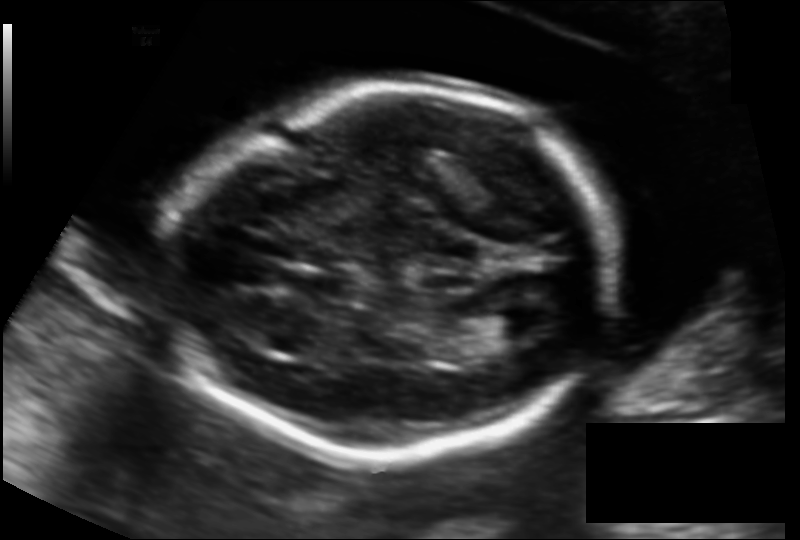
Measure the fetal head circumference shown in this ultrasound image. Image width: 105.0 mm.

Head circumference: 174.3 mm.